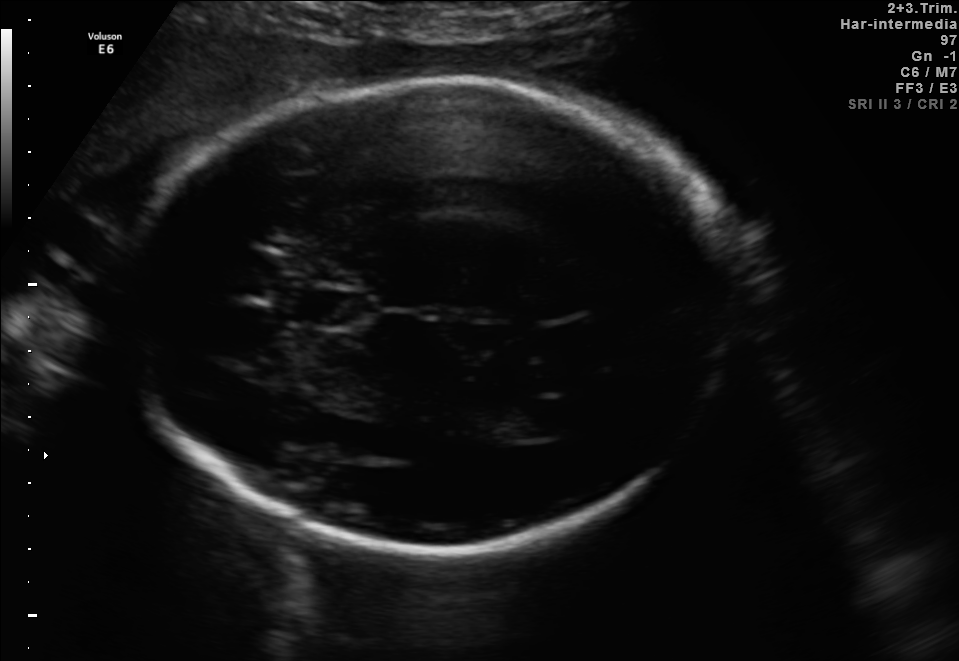
Fetal brain, trans-thalamic plane. Locate the fetal head and, if visible, the cavum septum pellucidum (CSP) and lateral ventricle (LV). Give bounding boxes as [x1,y1,x2,y2].

Head: [123,78,734,551]
CSP: [312,290,369,327]
Lateral ventricle: [496,398,569,441]